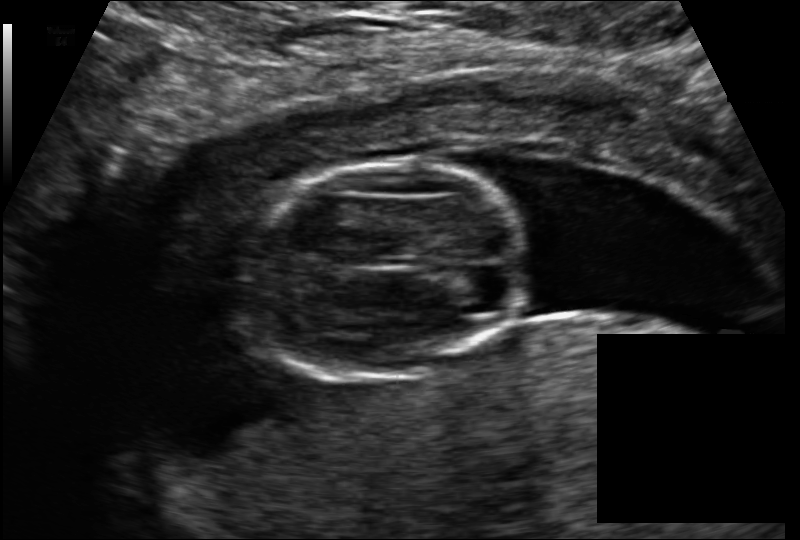
In this fetal head ultrasound, give the bounding box of the fetal head. Image width: 91.0 mm.

[244,162,524,378]